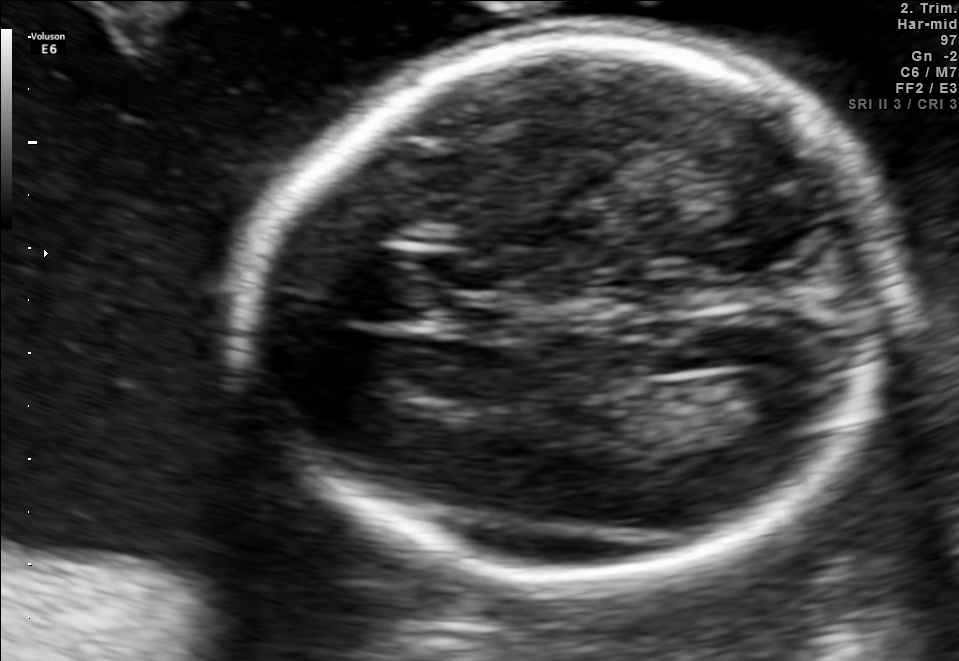
In this fetal brain, trans-ventricular plane, give the bounding box of the lateral ventricle.

[731,360,818,428]